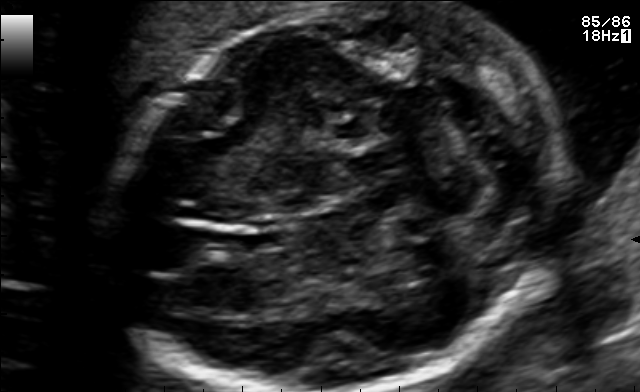
Fetal brain, trans-cerebellum plane. Locate the fetal head and, if visible, the cavum septum pellucidum (CSP) and lateral ventricle (LV). Give bounding boxes as [x1,y1,x2,y2].

Head: [117,3,550,391]